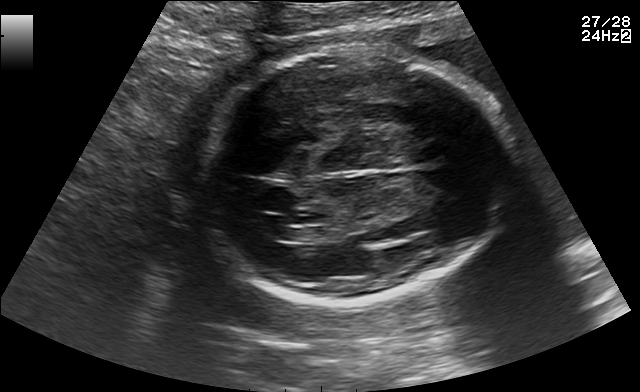
In this fetal brain, trans-ventricular plane, give bounding boxes for the head outline, cavum septum pellucidum (CSP), and lateral ventricle (LV), where visible.

Head: [200,45,515,308]